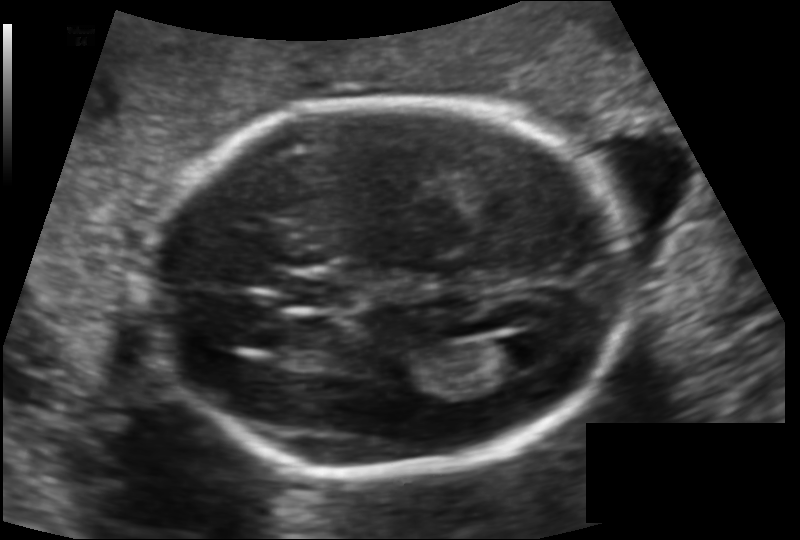
In this fetal head ultrasound, give the bounding box of the cavum septum pellucidum. Image width: 100.1 mm.

[282,275,359,308]